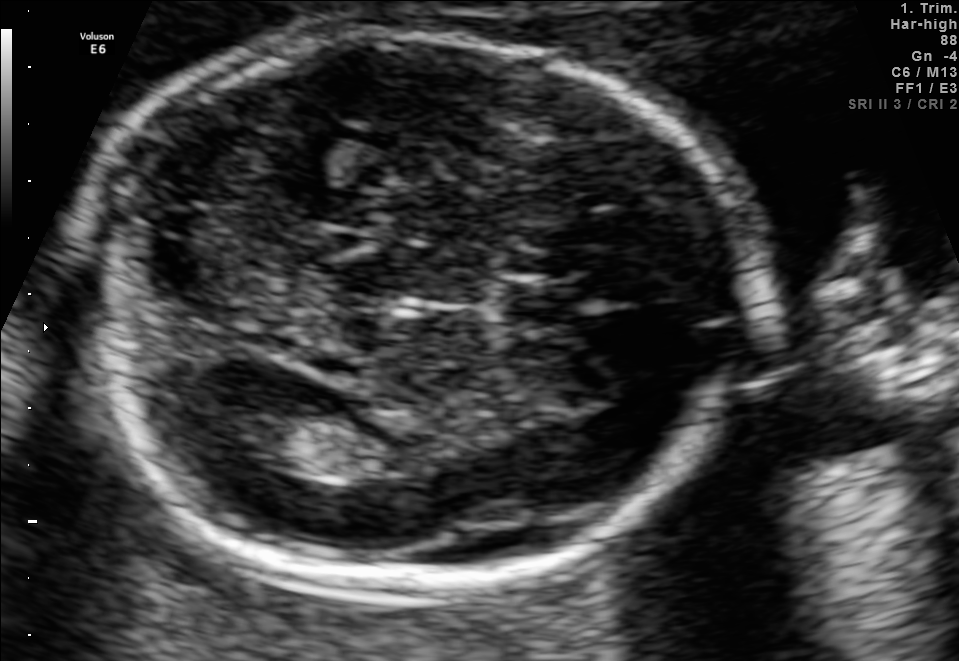
In this fetal brain, trans-ventricular plane, give the bounding box of the lateral ventricle.

[216,389,324,473]